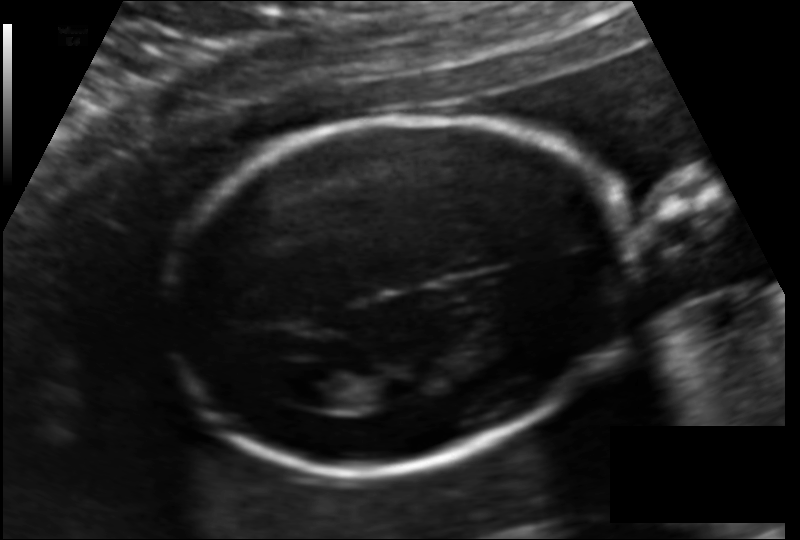
Measure the fetal head circumference shown in this ultrasound image. Image width: 101.5 mm.

Head circumference: 166.8 mm.